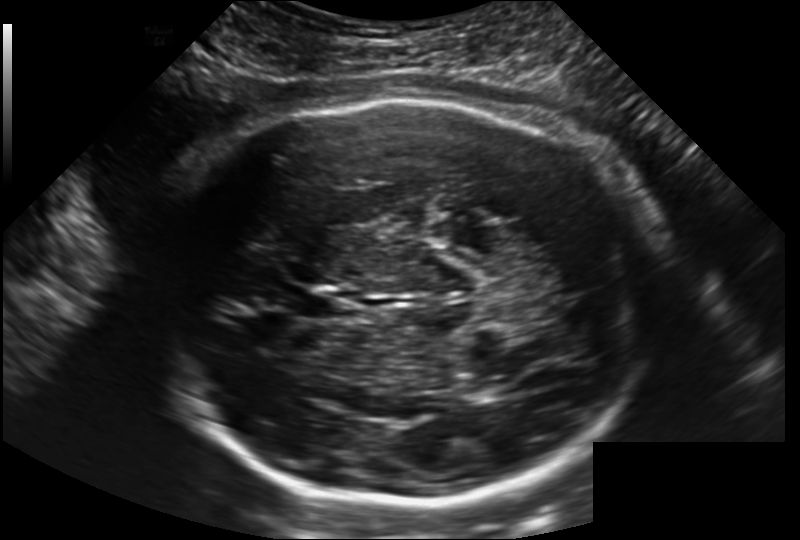
Fetal head ultrasound. Image width: 161.6 mm. Where is the fetal head?

Head bounding box: [160,97,655,507]